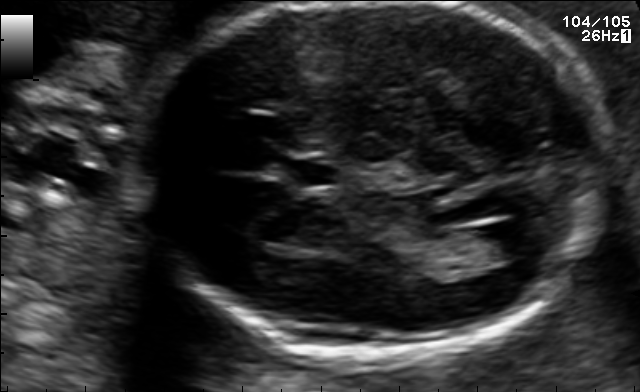
Fetal brain, trans-ventricular plane. Where is the cavum septum pellucidum?

CSP bounding box: [283,156,339,192]